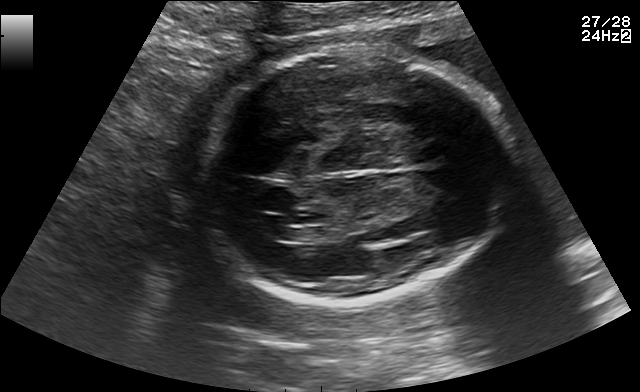
In this fetal brain, trans-ventricular plane, give the bounding box of the fetal head.

[200,45,515,308]